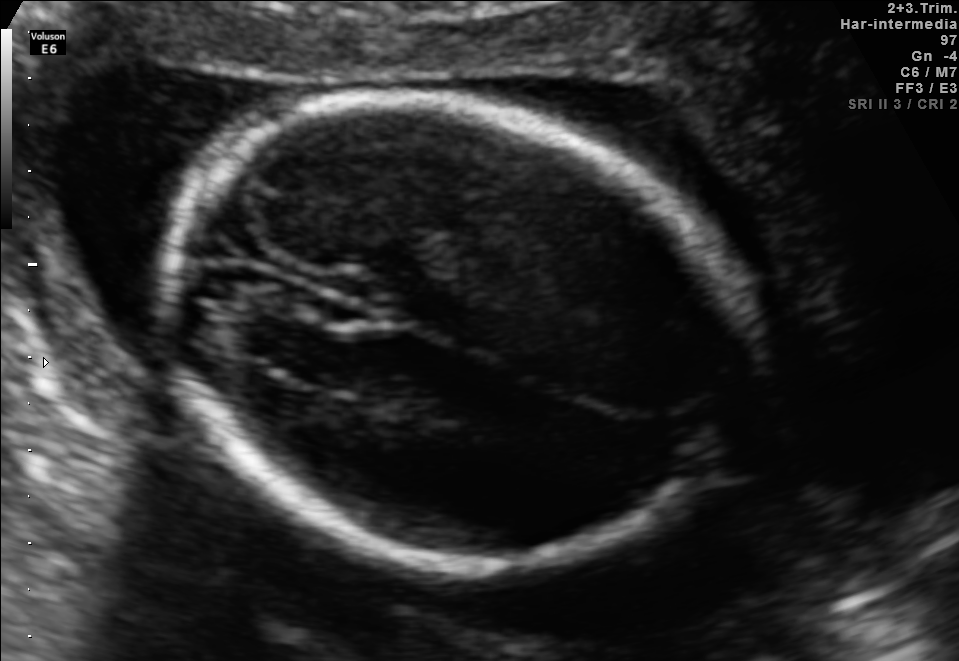
Fetal brain, trans-thalamic plane. Where is the fetal head?

Head bounding box: [157,103,754,562]